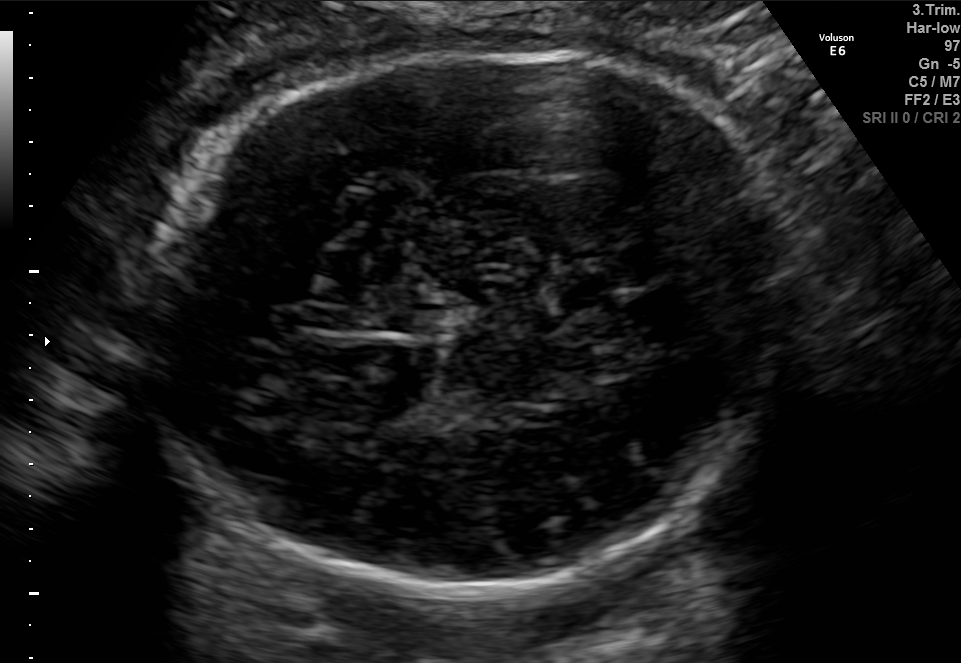
Fetal brain, trans-thalamic plane. Locate the fetal head.

Head: [158,49,797,592]